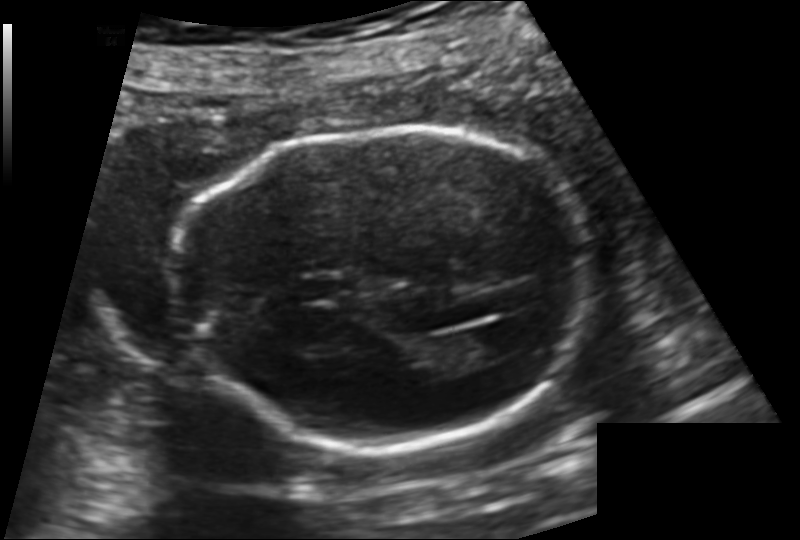
What is the fetal head circumference? Image width is 115.3 mm.

172.1 mm